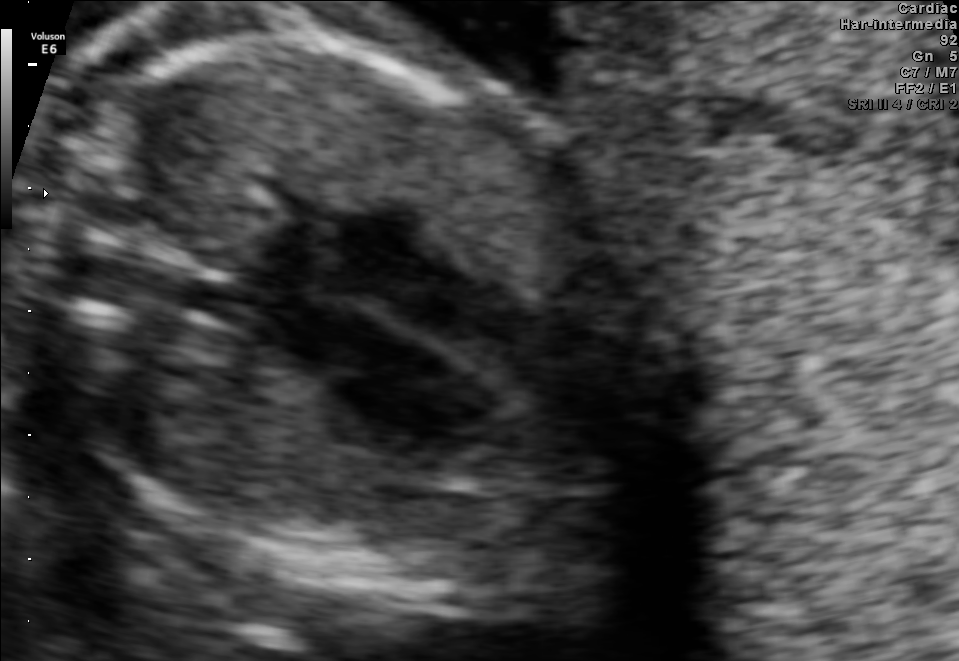
This is a 2D ultrasound frame. Does it show fetal abdomen, fetal brain, fetal femur, fetal thorax, maternal cervix, or other? If it's fetal brain and one of the three standard brain planes (trans-thalamic, trans-cerebellum, trans-ventricular), name which.

Fetal thorax